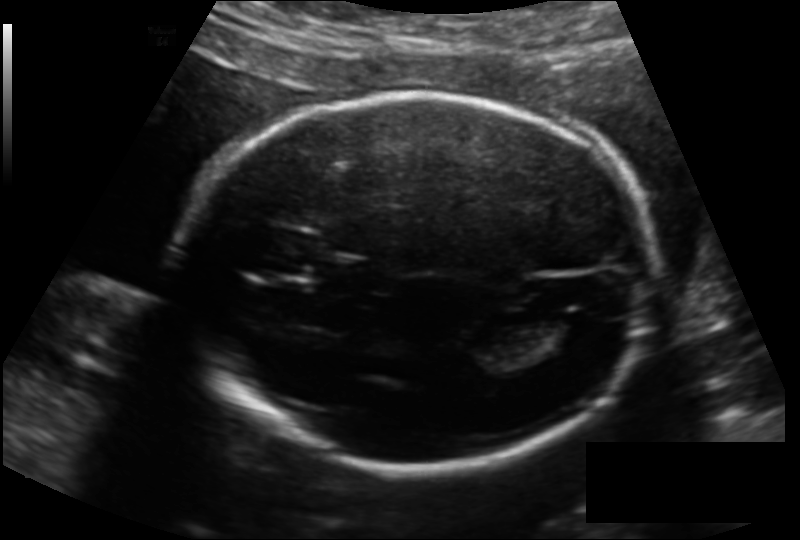
Fetal head ultrasound. Image width: 120.8 mm. Where is the fetal head?

Head bounding box: [174,94,652,467]